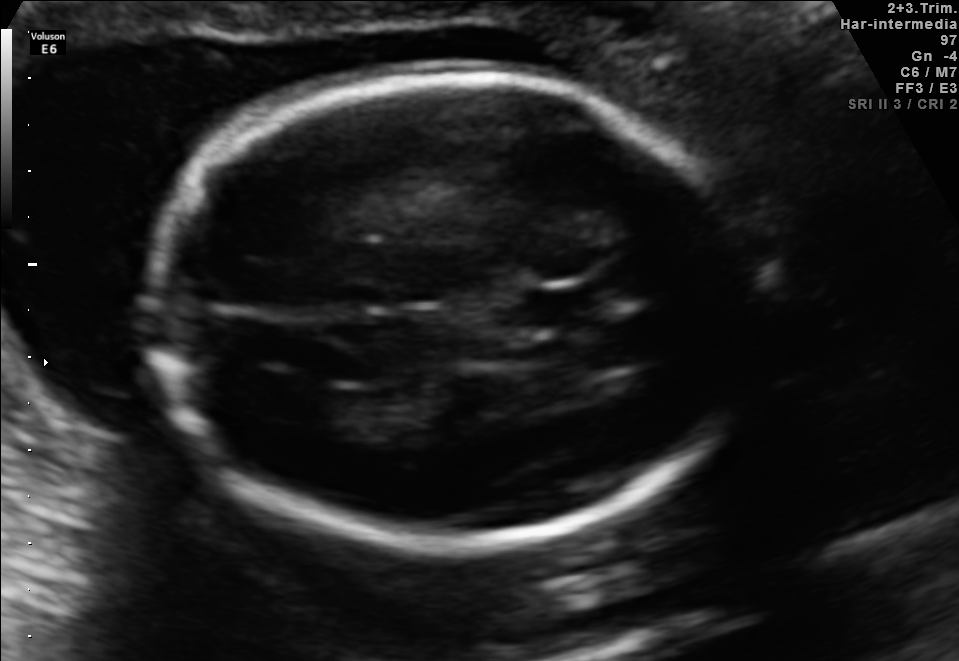
Fetal brain, trans-ventricular plane. Locate the fetal head.

Head: [135,68,776,553]